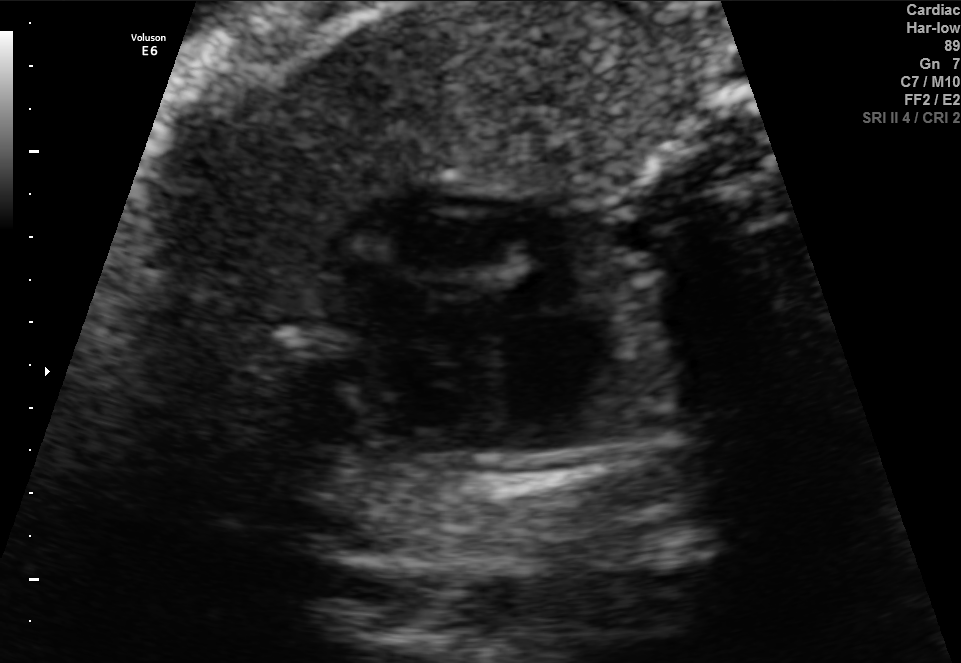
Identify the standard plane in this ultrasound image: fetal abdomen, fetal brain, fetal femur, fetal thorax, maternal cervix, or other. If it's fetal brain and one of the three standard brain planes (trans-thalamic, trans-cerebellum, trans-ventricular), name which.

Fetal thorax